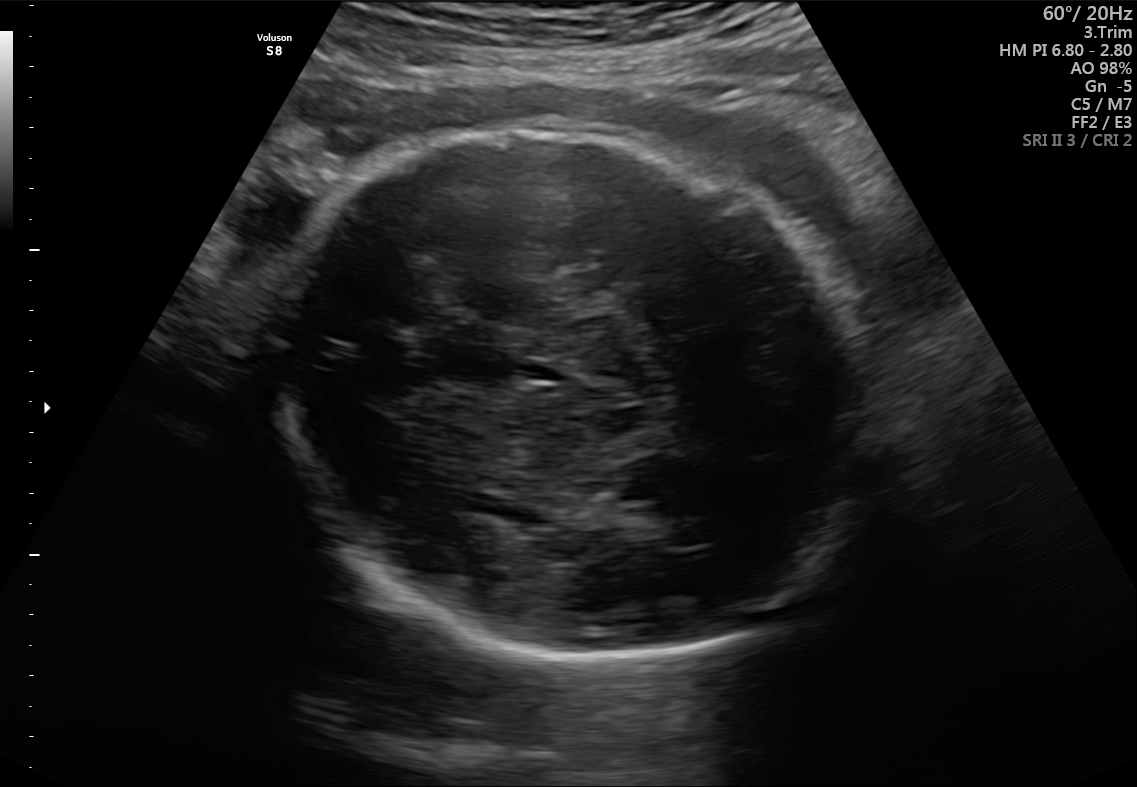
In this fetal brain, trans-thalamic plane, give the bounding box of the cavum septum pellucidum.

[526,361,564,383]